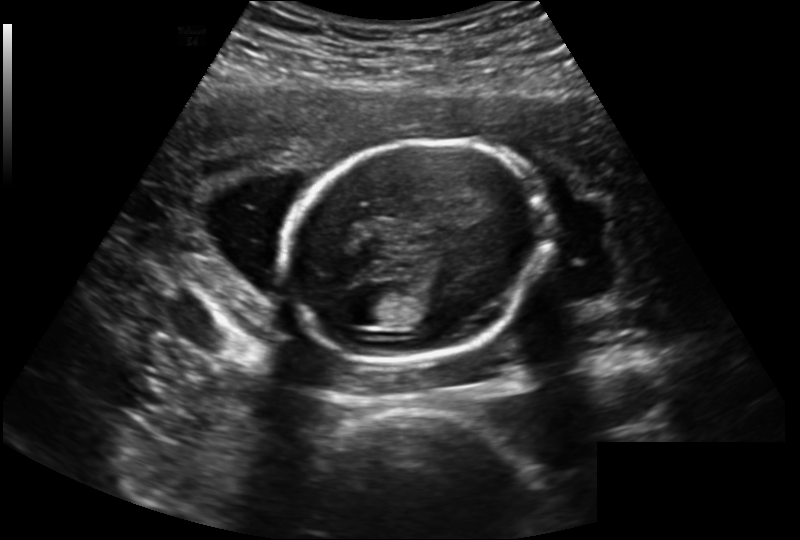
Fetal head ultrasound. Image width: 161.7 mm. Where is the fetal head?

Head bounding box: [283,140,551,364]